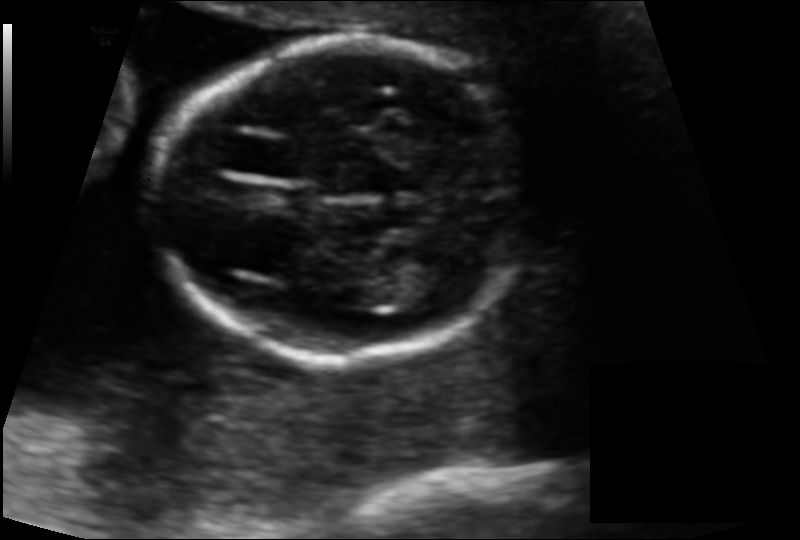
From this fetal ultrasound, estimate the head circumference (image width 92.0 mm).

Head circumference: 131.2 mm.